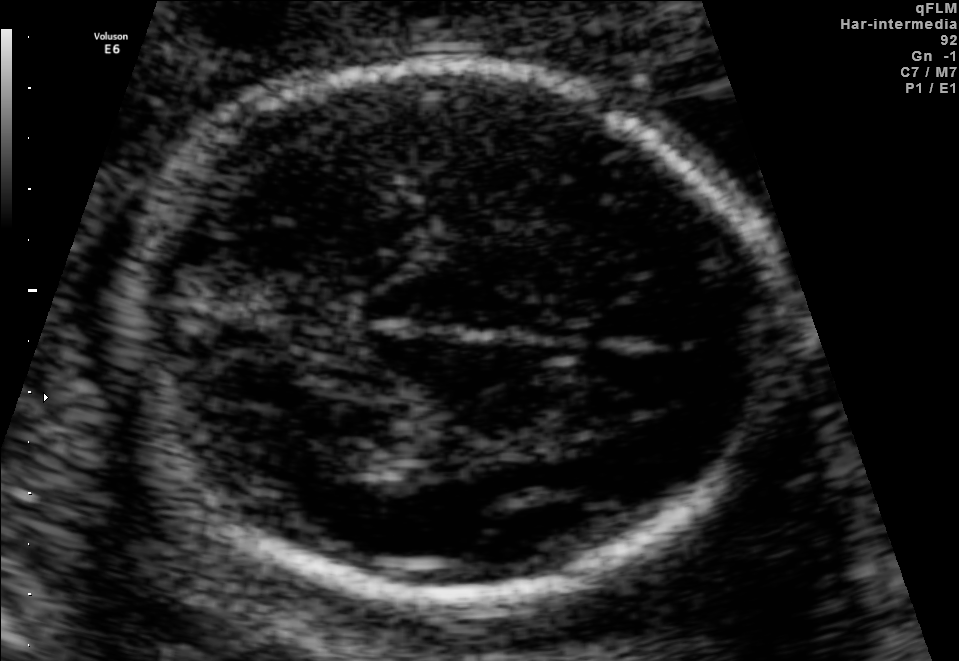
Fetal brain, trans-thalamic plane. Where is the fetal head?

Head bounding box: [130,63,789,596]